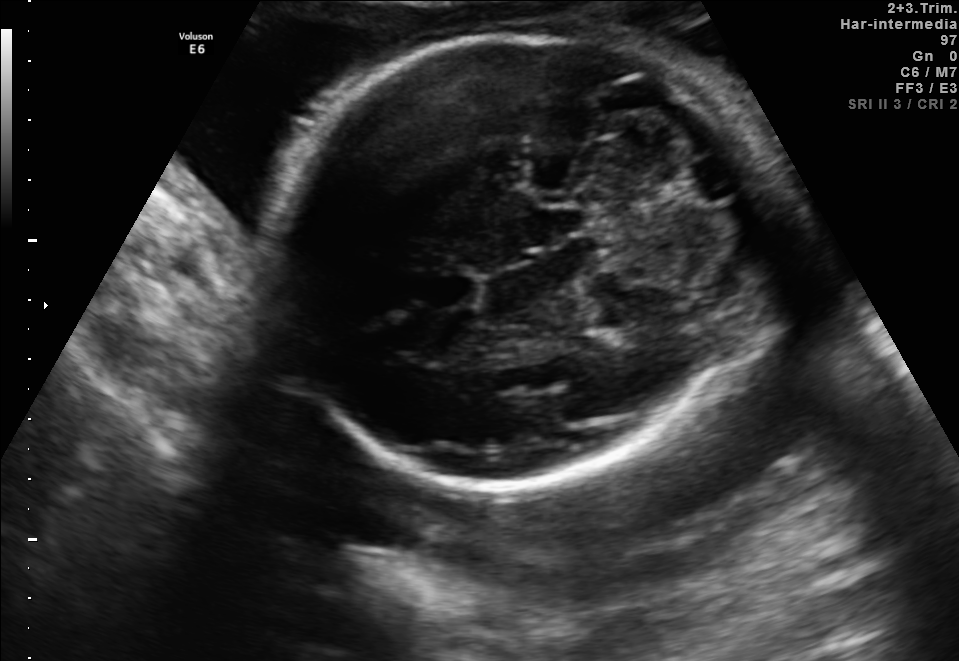
In this fetal brain, trans-cerebellum plane, give bounding boxes for the head outline, cavum septum pellucidum (CSP), and lateral ventricle (LV), where visible.

Head: [276,30,757,493]
CSP: [413,271,477,308]